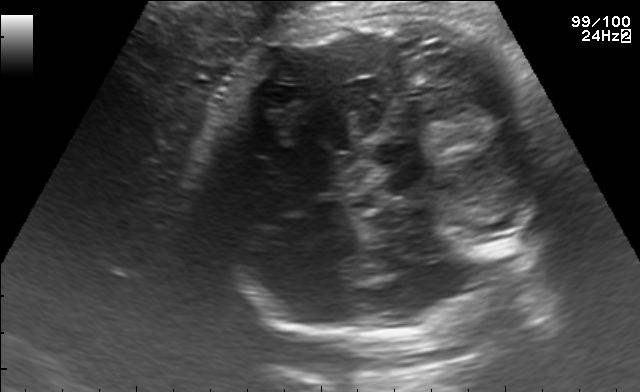
In this fetal brain, trans-cerebellum plane, give the bounding box of the fetal head.

[202,3,559,340]